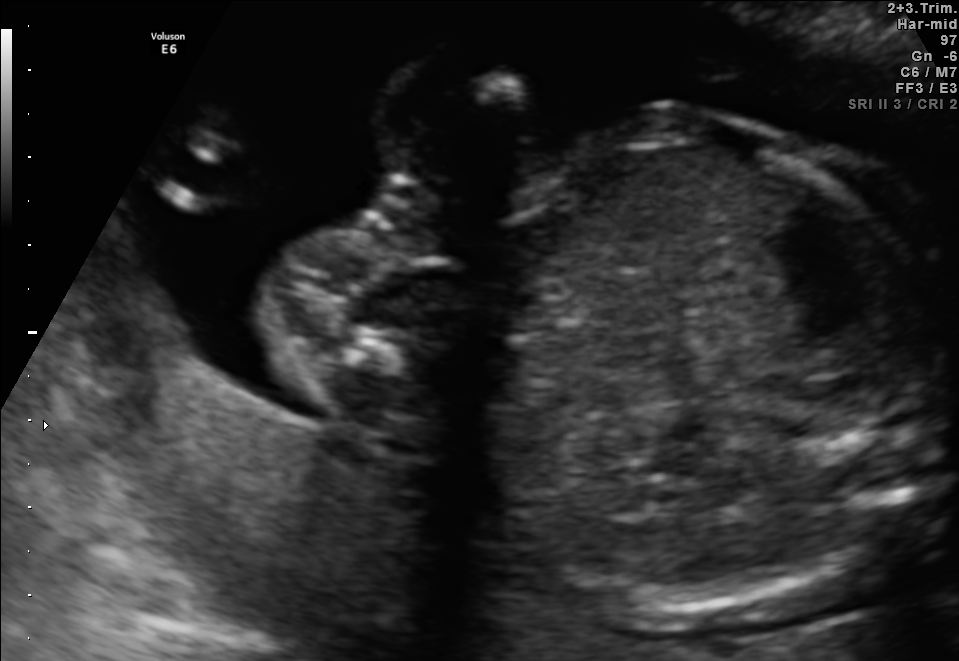
Classify this ultrasound image as one of these — fetal abdomen, fetal brain, fetal femur, fetal thorax, maternal cervix, or other. If it's fetal brain and one of the three standard brain planes (trans-thalamic, trans-cerebellum, trans-ventricular), name which.

Other